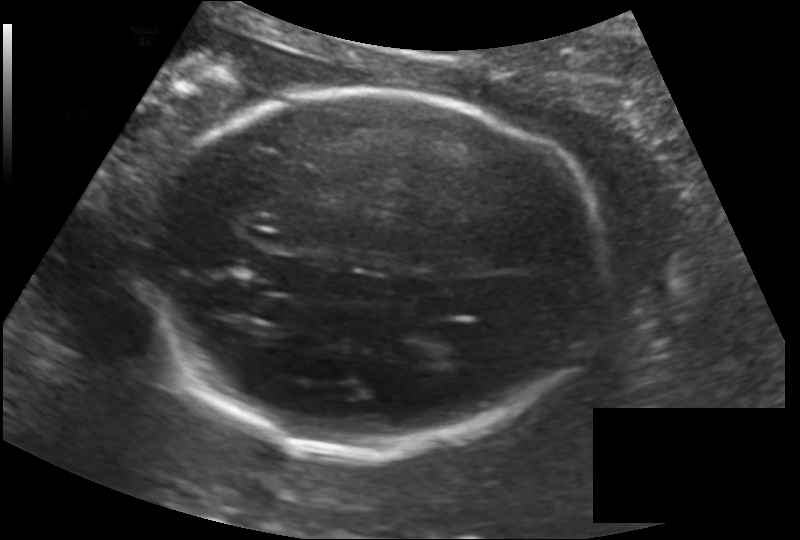
Measure the fetal head circumference shown in this ultrasound image. Image width: 136.3 mm.

Head circumference: 226.9 mm.